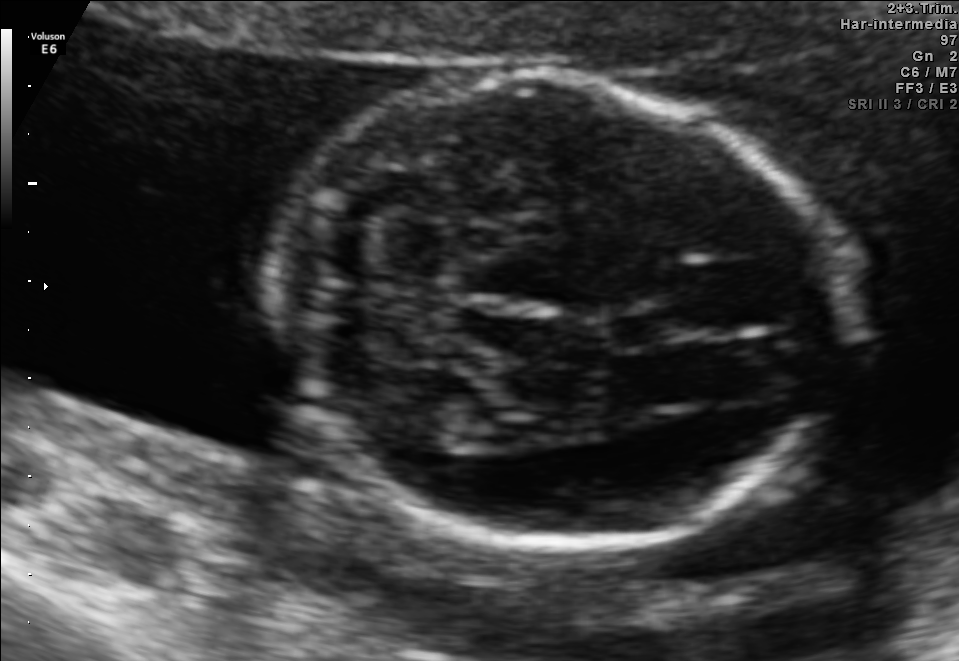
This is a 2D ultrasound frame. Does it show fetal abdomen, fetal brain, fetal femur, fetal thorax, maternal cervix, or other? If it's fetal brain and one of the three standard brain planes (trans-thalamic, trans-cerebellum, trans-ventricular), name which.

Fetal brain (trans-cerebellum plane)